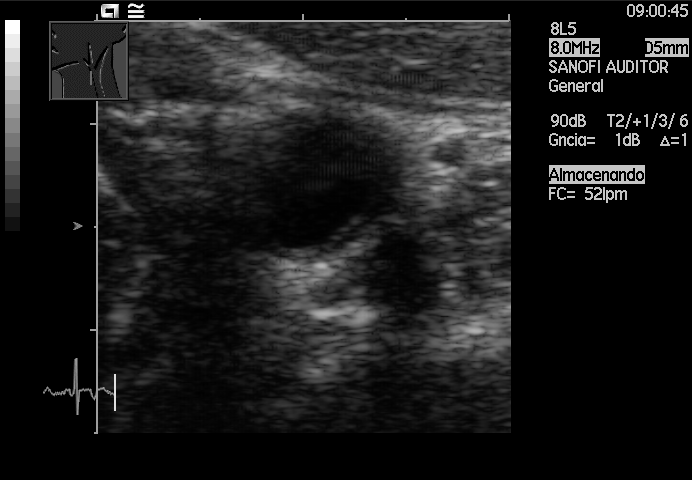
Which standard ultrasound plane is shown: fetal abdomen, fetal brain, fetal femur, fetal thorax, maternal cervix, or other? If it's fetal brain and one of the three standard brain planes (trans-thalamic, trans-cerebellum, trans-ventricular), name which.

Other